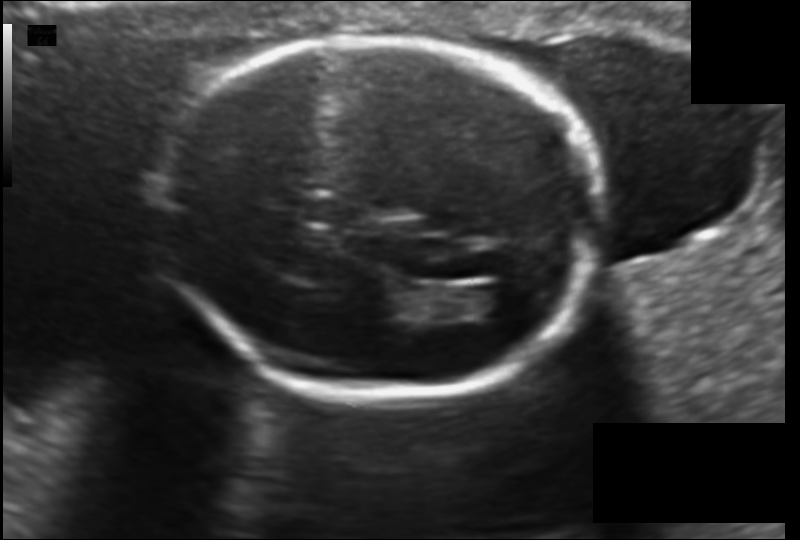
In this fetal head ultrasound, give the bounding box of the fetal head. Image width: 104.2 mm.

[158,39,598,398]